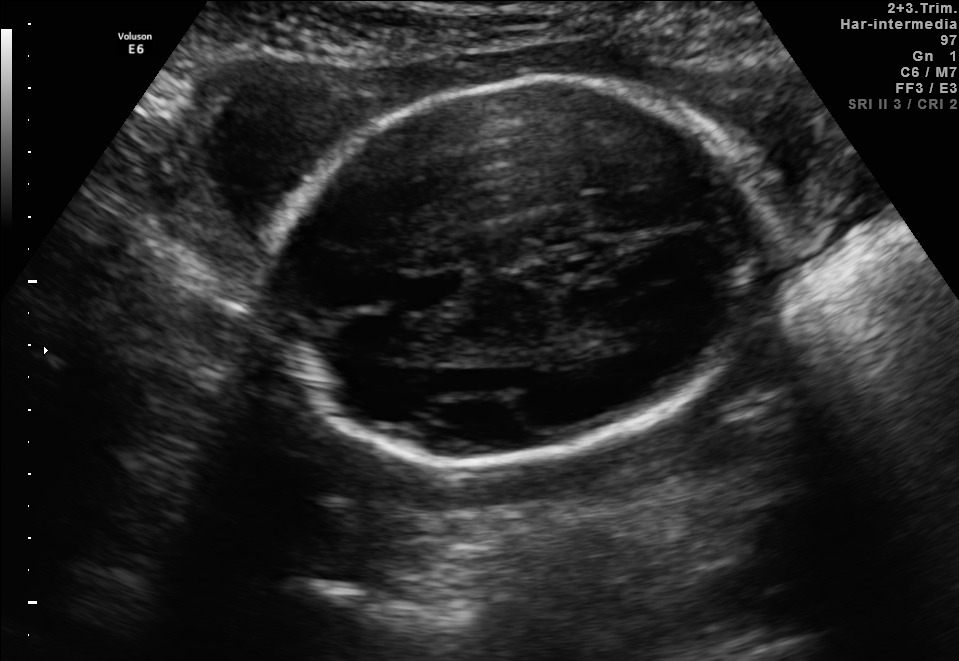
Fetal brain, trans-thalamic plane. Locate the cavum septum pellucidum.

CSP: [396,271,459,305]